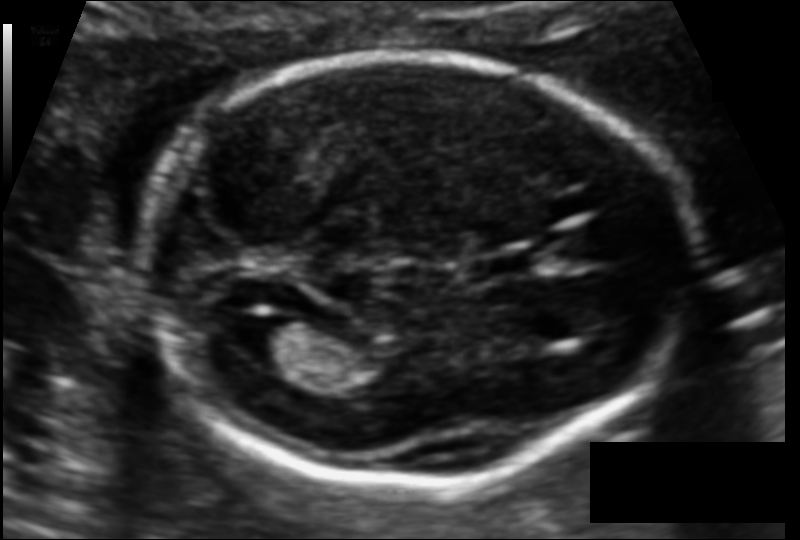
In this fetal head ultrasound, give the bounding box of the cavum septum pellucidum. Image width: 85.1 mm.

[477,246,538,285]